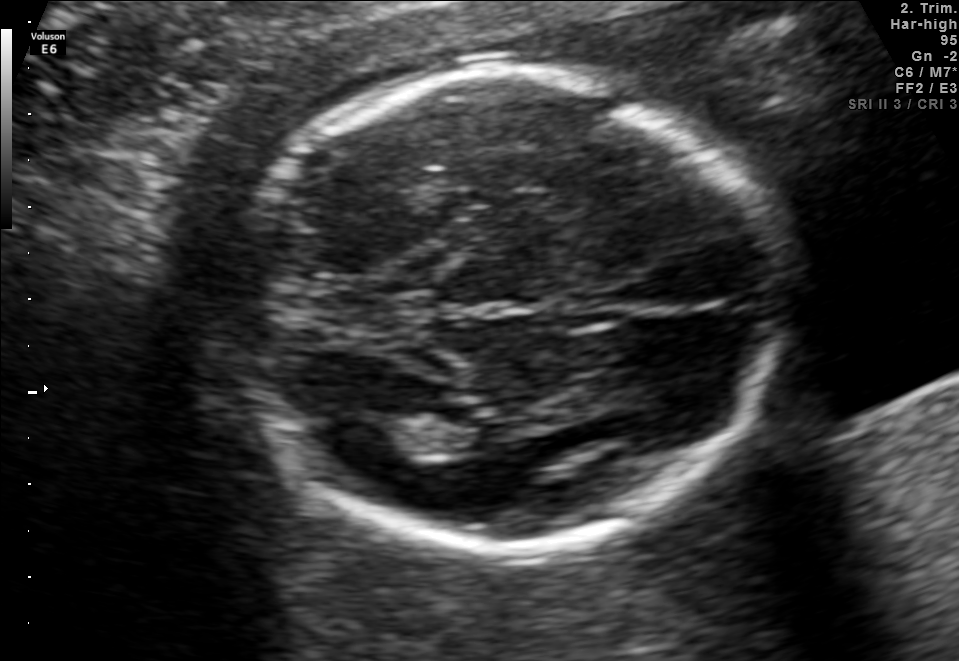
Fetal brain, trans-thalamic plane. Locate the lateral ventricle.

Lateral ventricle: [329,415,428,464]